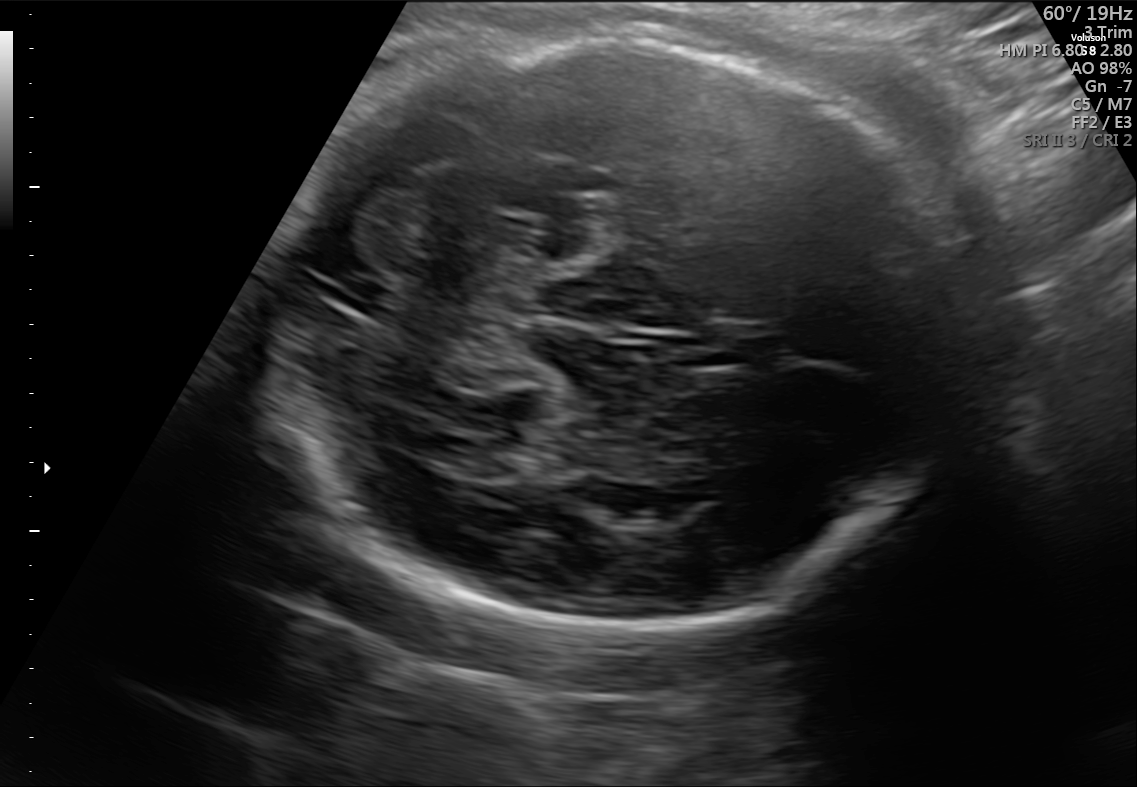
Fetal brain, trans-cerebellum plane. Give [x1,y1,x2,y2] bounding boxes for each visible structure among: fetal head, CSP, LV.

Head: [274,36,960,627]